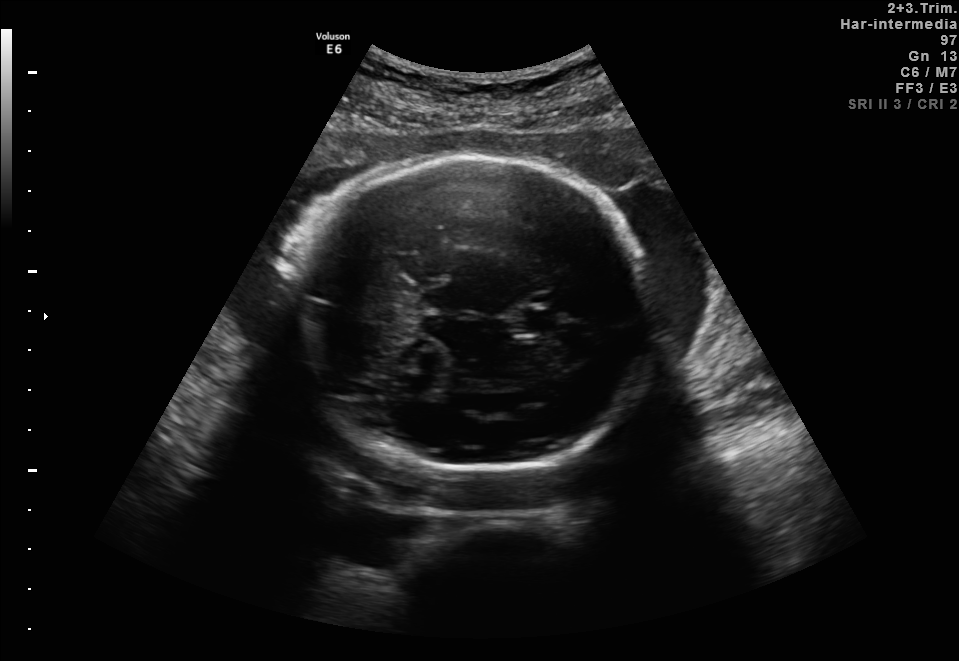
Fetal brain, trans-thalamic plane. Give [x1,y1,x2,y2] bounding boxes for each visible structure among: fetal head, CSP, LV.

Head: [293,155,658,468]
CSP: [522,308,558,332]